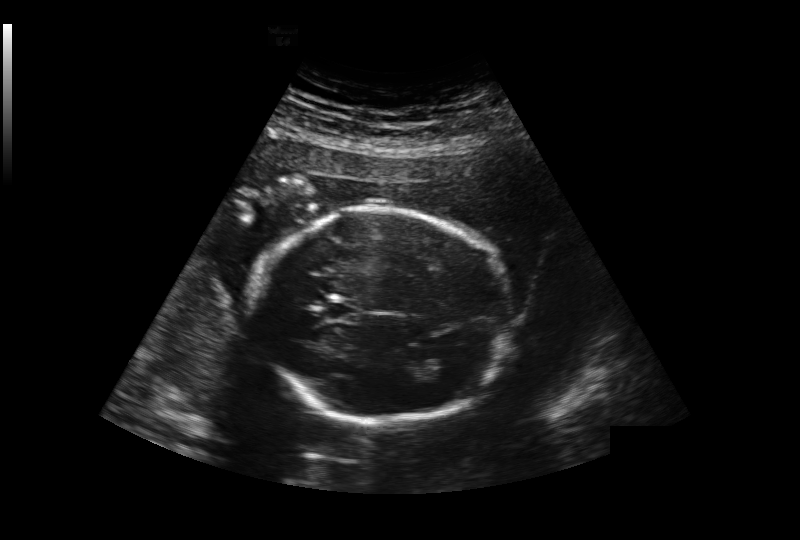
Estimate the fetal head circumference from this 2D ultrasound.

Head circumference: 186.2 mm (image width 191.2 mm).